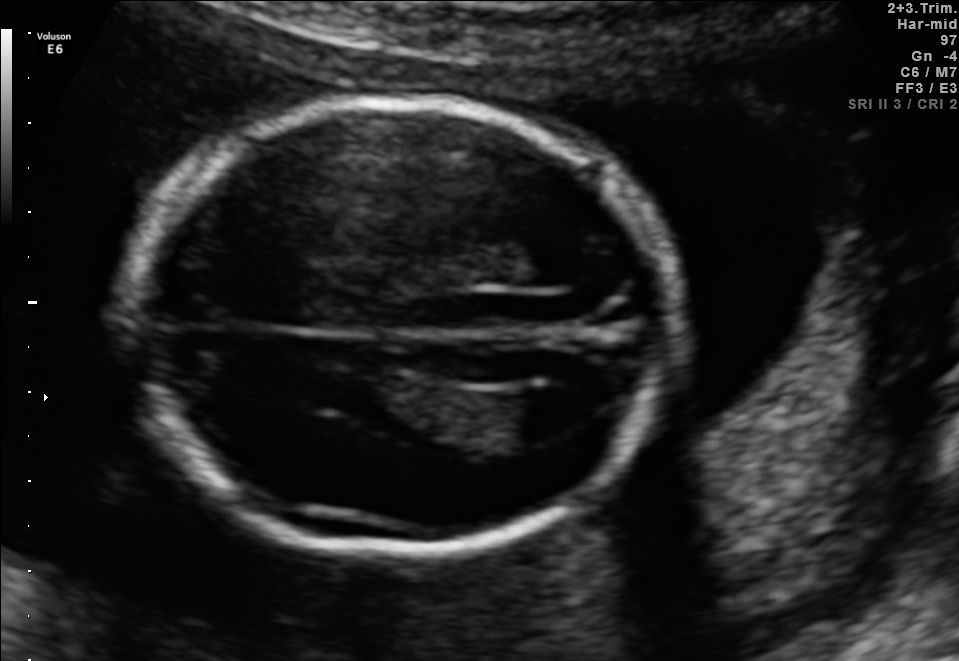
In this fetal brain, trans-ventricular plane, give the bounding box of the fetal head.

[106,90,699,569]